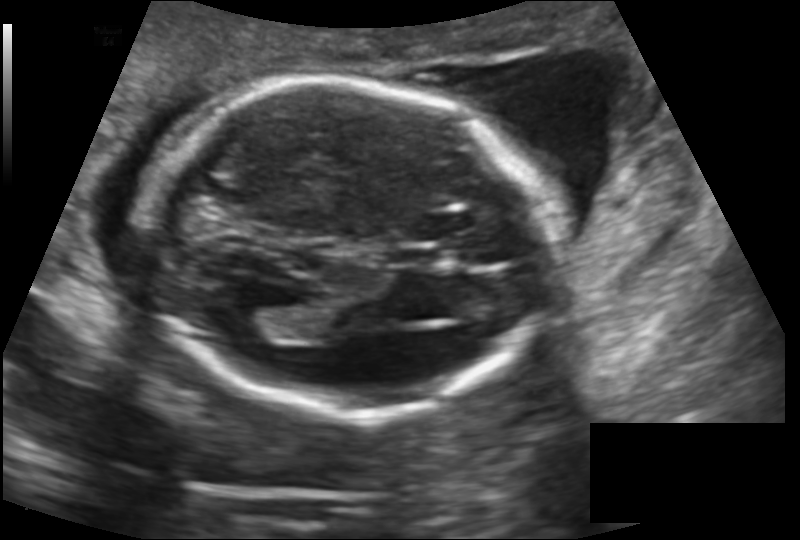
Fetal head ultrasound. Image width: 116.4 mm. Where is the cavum septum pellucidum?

CSP bounding box: [389,247,442,268]